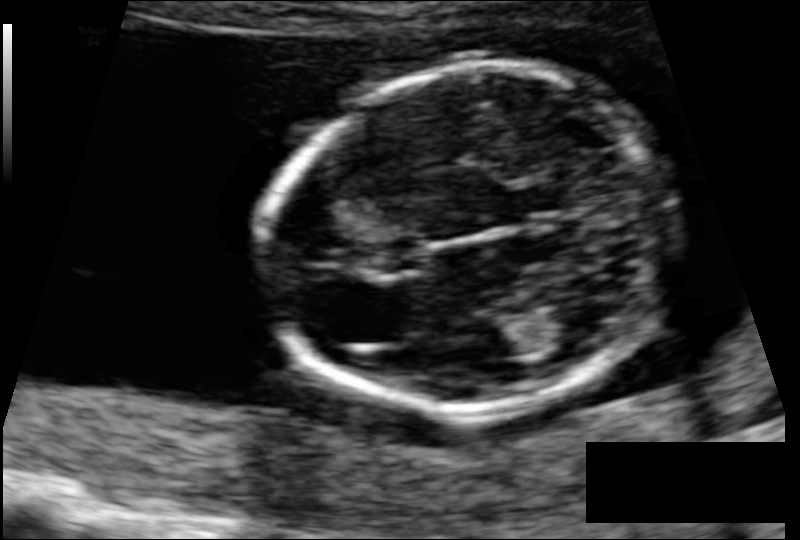
What is the fetal head circumference? Image width is 70.5 mm.

106.5 mm